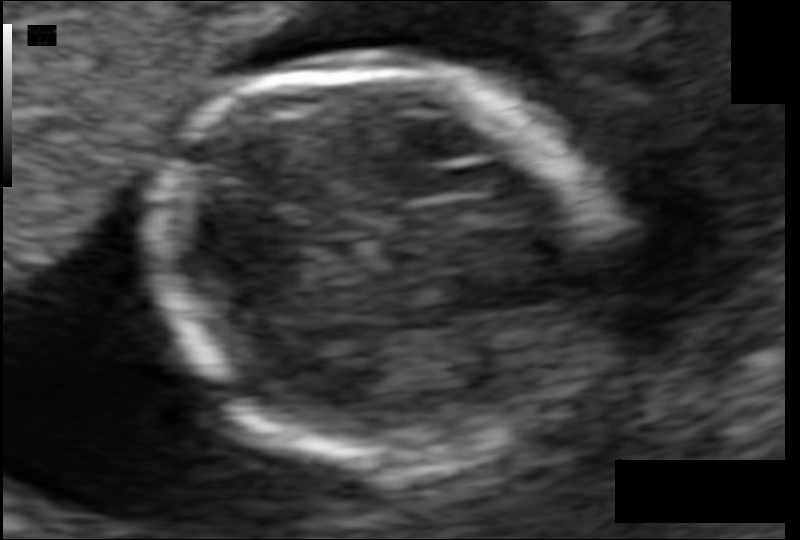
Fetal head ultrasound. Image width: 58.1 mm. Give [x1,y1,x2,y2] bounding boxes for each visible structure among: fetal head, CSP, LV.

Head: [152,66,606,451]